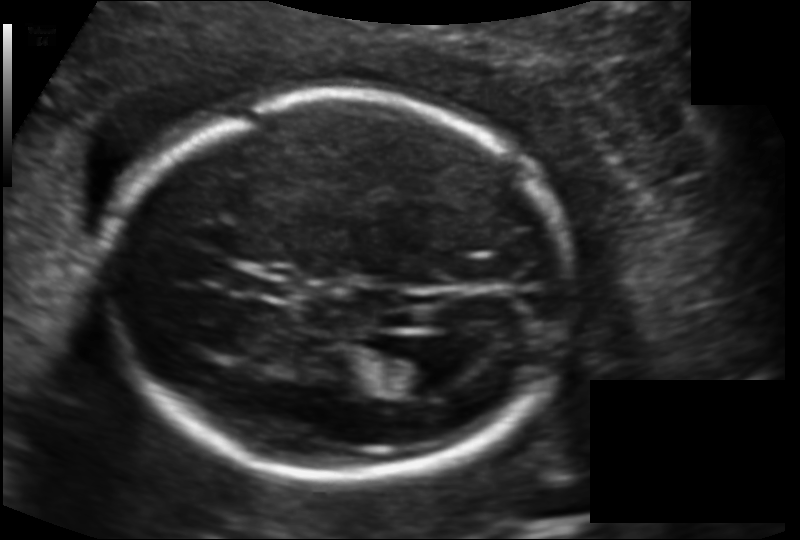
From this fetal ultrasound, estimate the head circumference (image width 107.3 mm).

Head circumference: 183.5 mm.